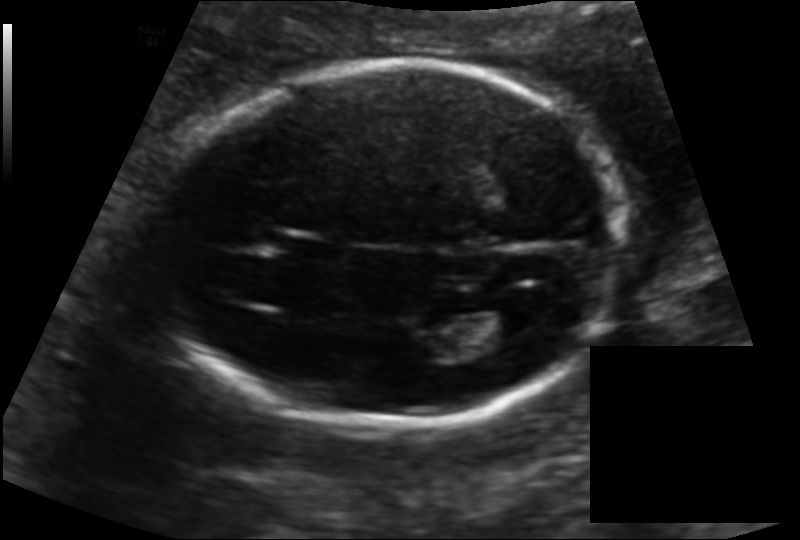
Fetal head ultrasound. Image width: 110.8 mm. Where is the cavum septum pellucidum?

CSP bounding box: [266,227,336,266]